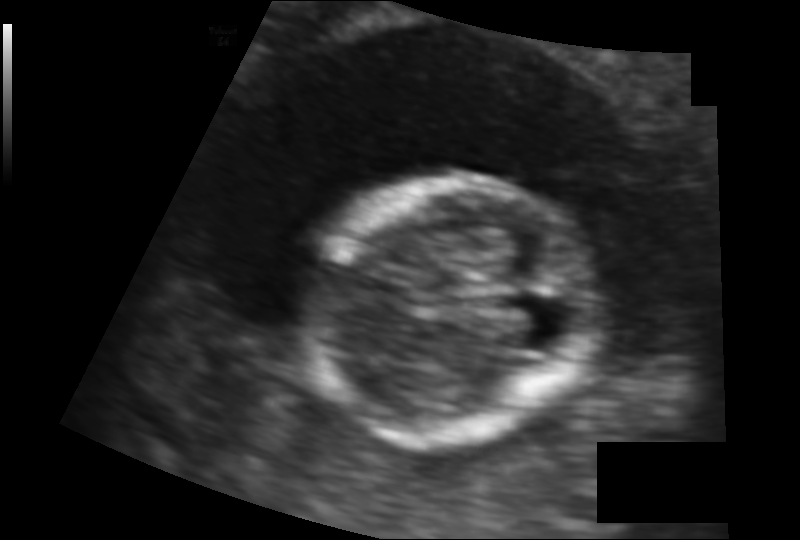
Fetal head ultrasound. Image width: 82.1 mm. Give [x1,y1,x2,y2] bounding boxes for each visible structure among: fetal head, CSP, LV.

Head: [301,179,601,448]